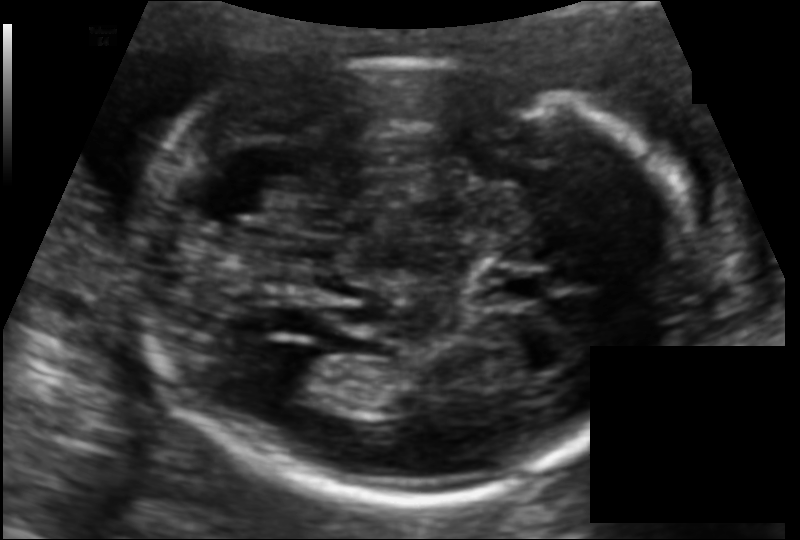
From this fetal ultrasound, estimate the head circumference (image width 91.9 mm).

Head circumference: 183.6 mm.